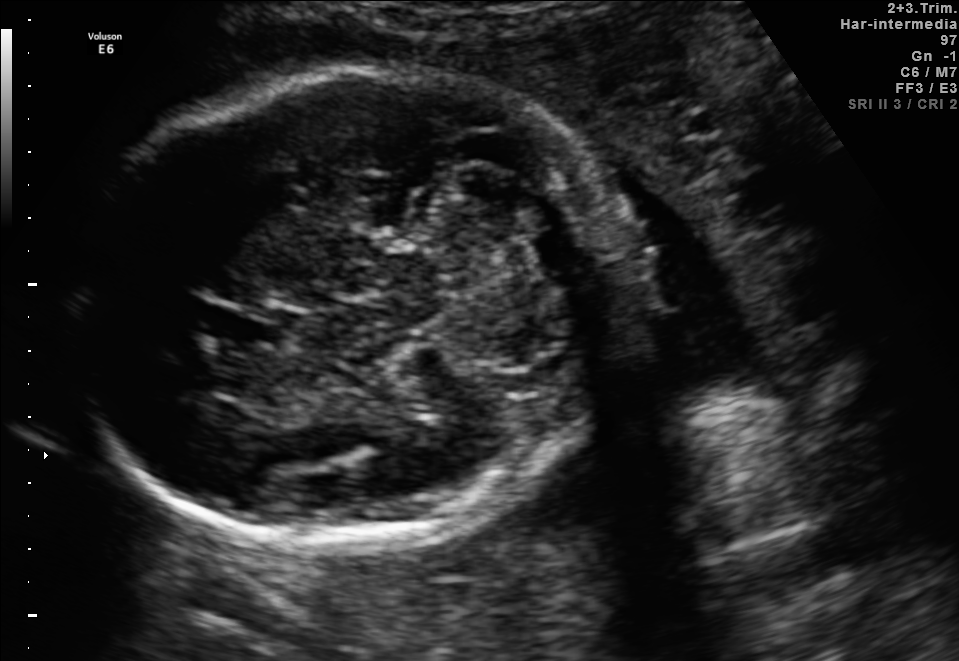
Fetal brain, trans-cerebellum plane. Where is the cavum septum pellucidum?

CSP bounding box: [198,297,286,357]